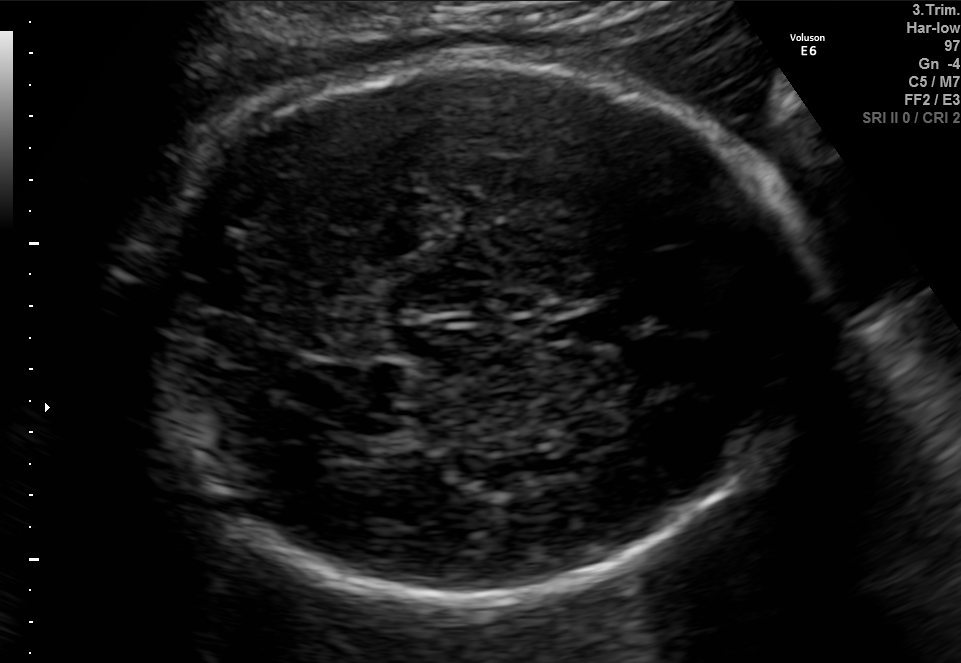
In this fetal brain, trans-thalamic plane, give bounding boxes for the head outline, cavum septum pellucidum (CSP), and lateral ventricle (LV), where visible.

Head: [133,59,812,606]
CSP: [555,309,627,347]